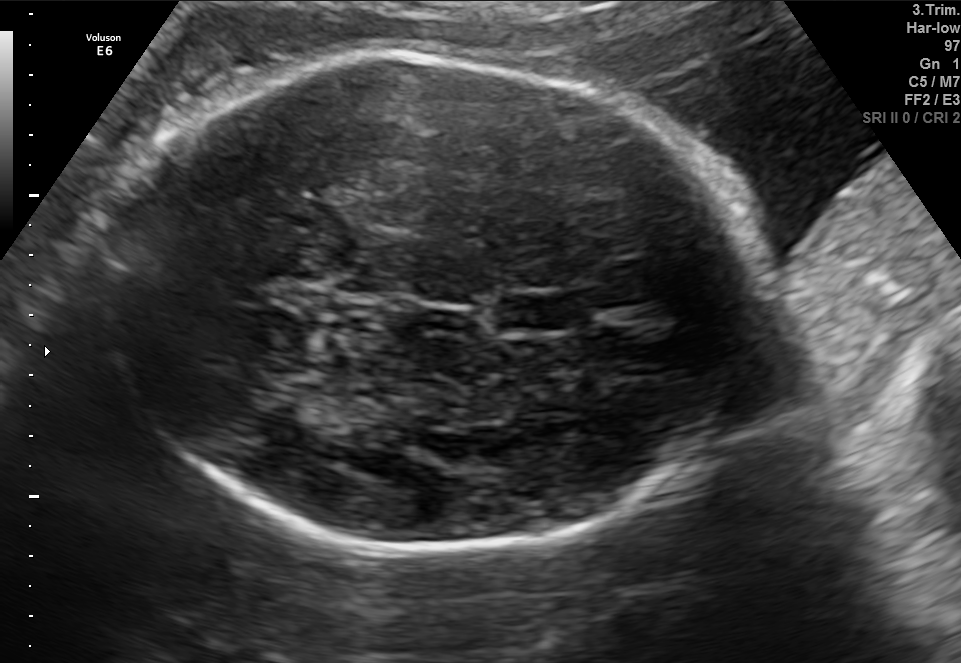
Fetal brain, trans-thalamic plane. Where is the fetal head?

Head bounding box: [93,53,762,550]